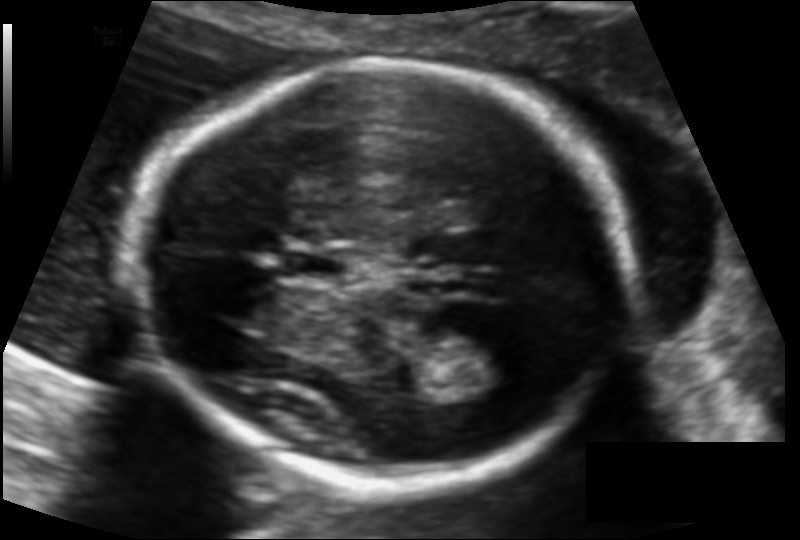
Fetal head ultrasound. Image width: 90.8 mm. Where is the fetal head?

Head bounding box: [141,60,631,482]